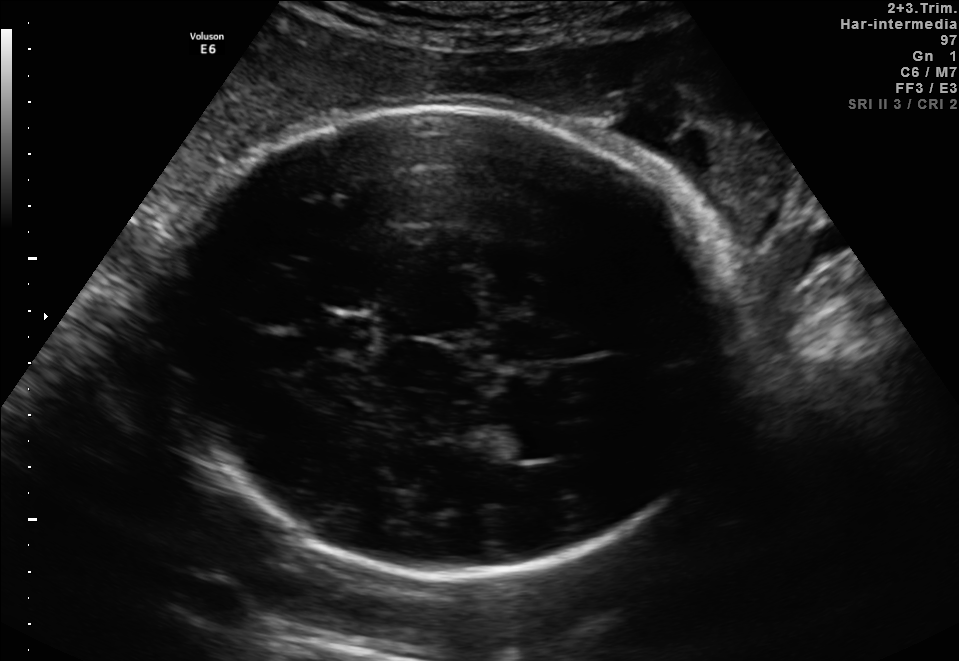
Fetal brain, trans-thalamic plane. Where is the fetal head?

Head bounding box: [159,101,738,576]